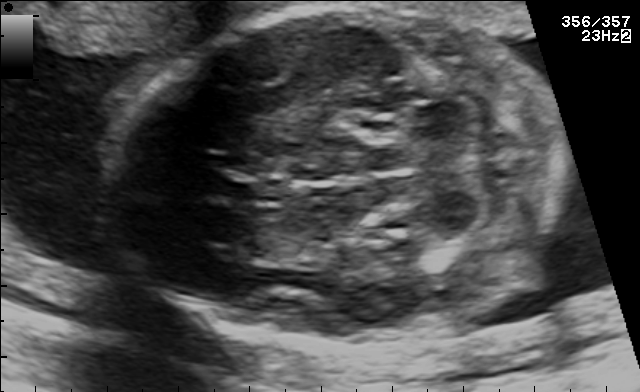
Fetal brain, trans-cerebellum plane. Give [x1,y1,x2,y2] bounding boxes for each visible structure among: fetal head, CSP, LV.

Head: [108,11,564,339]
CSP: [227,176,282,206]